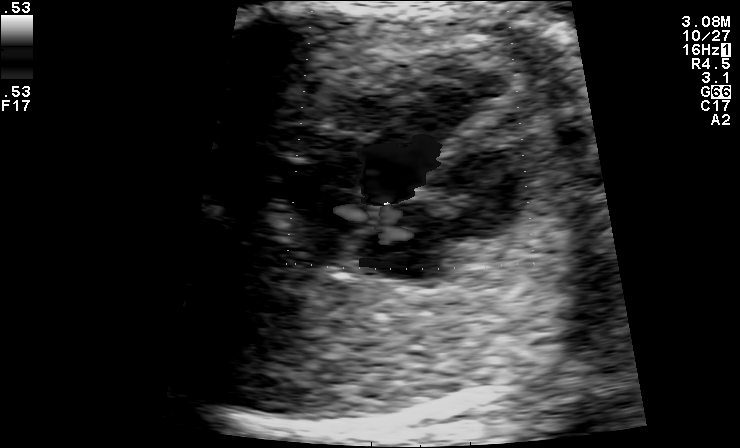
Which standard ultrasound plane is shown: fetal abdomen, fetal brain, fetal femur, fetal thorax, maternal cervix, or other? If it's fetal brain and one of the three standard brain planes (trans-thalamic, trans-cerebellum, trans-ventricular), name which.

Other